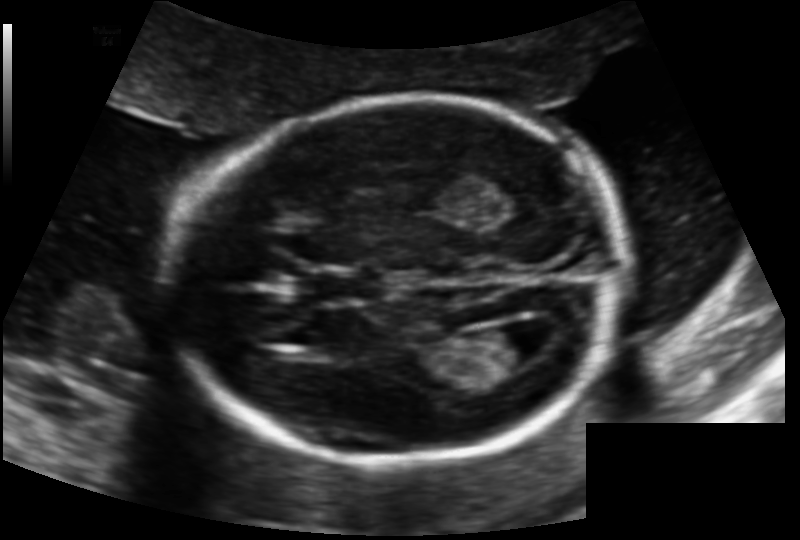
Fetal head ultrasound. Image width: 104.9 mm. Where is the lateral ventricle?

Lateral ventricle bounding box: [468,319,546,377]